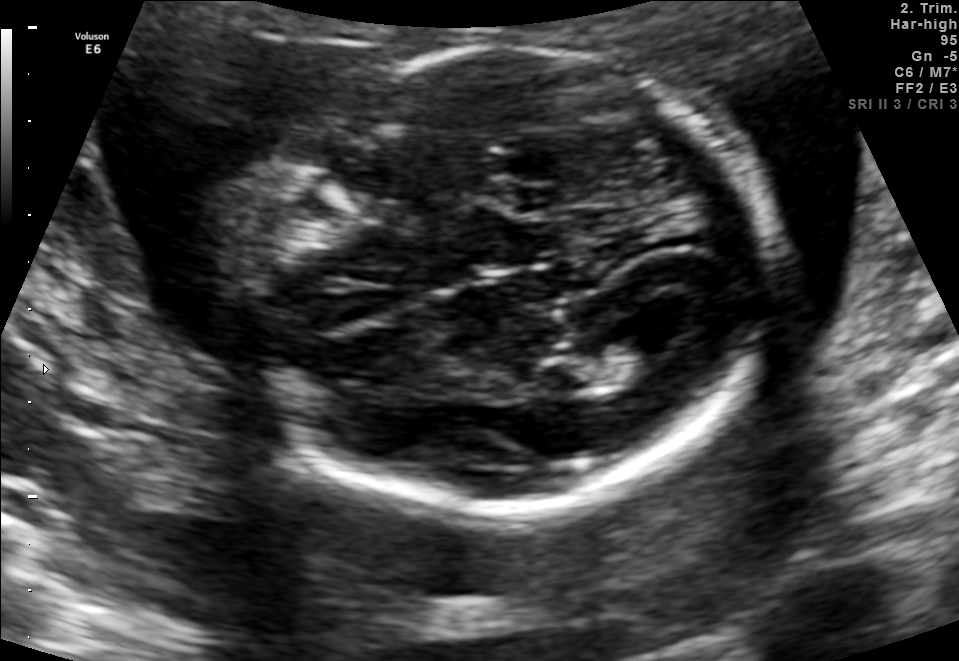
Fetal brain, trans-ventricular plane. Locate the fetal head and, if visible, the cavum septum pellucidum (CSP) and lateral ventricle (LV). Give bounding boxes as [x1,y1,x2,y2].

Head: [216,42,787,519]